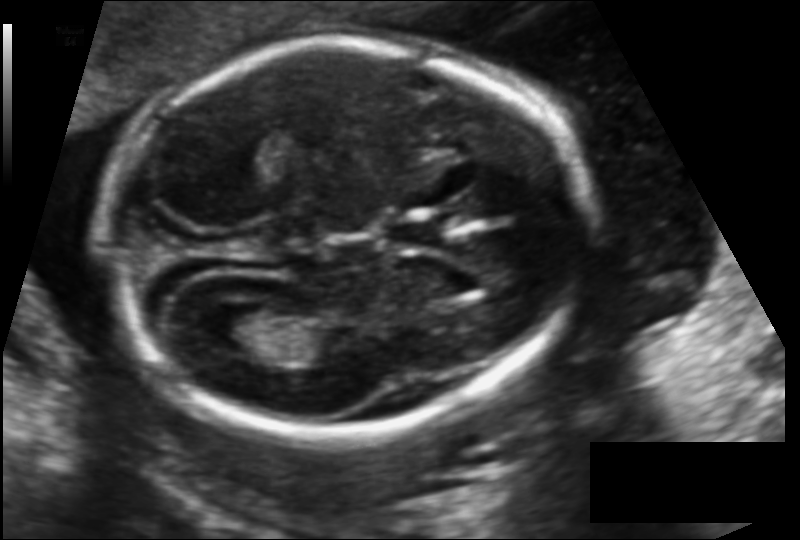
In this fetal head ultrasound, give the bounding box of the cavum septum pellucidum. Image width: 98.7 mm.

[386,211,451,252]